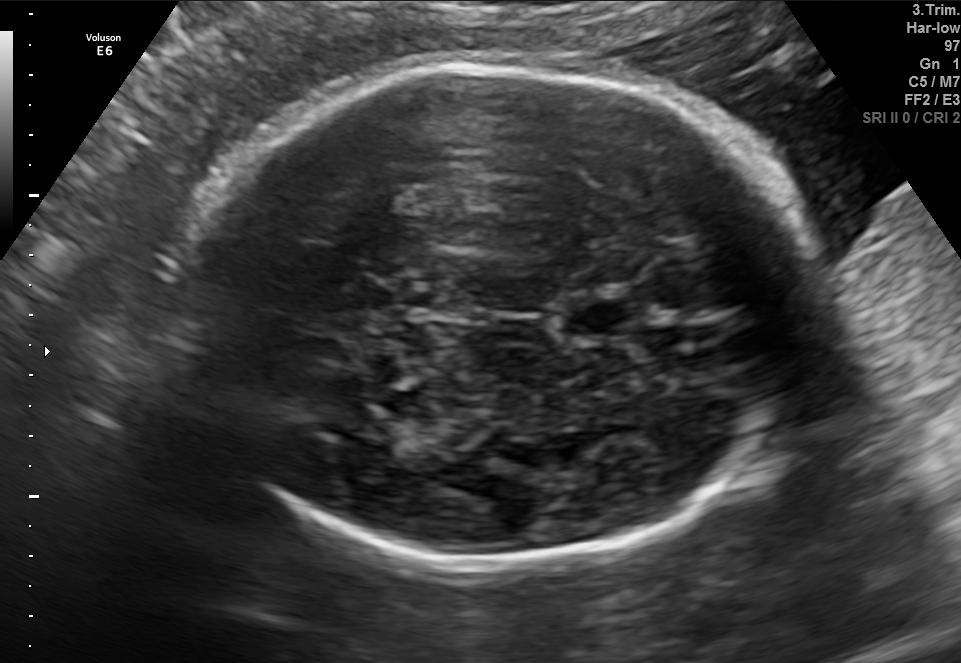
Fetal brain, trans-thalamic plane. Locate the fetal head and, if visible, the cavum septum pellucidum (CSP) and lateral ventricle (LV). Give bounding boxes as [x1,y1,x2,y2].

Head: [181,64,814,569]
CSP: [562,298,634,337]